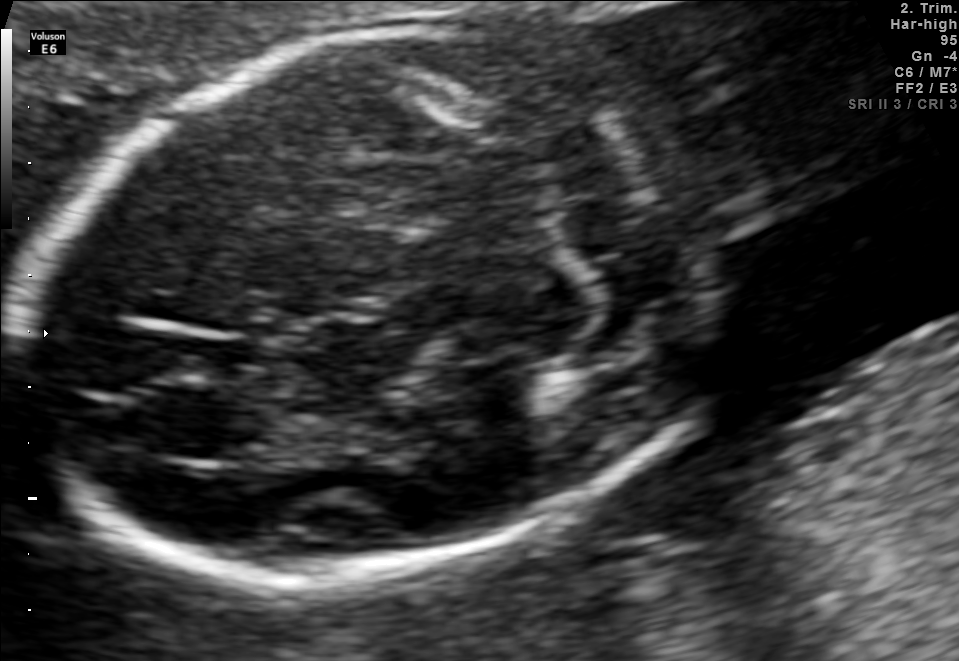
Fetal brain, trans-cerebellum plane. Give [x1,y1,x2,y2] bounding boxes for each visible structure among: fetal head, CSP, LV.

Head: [24,24,723,581]